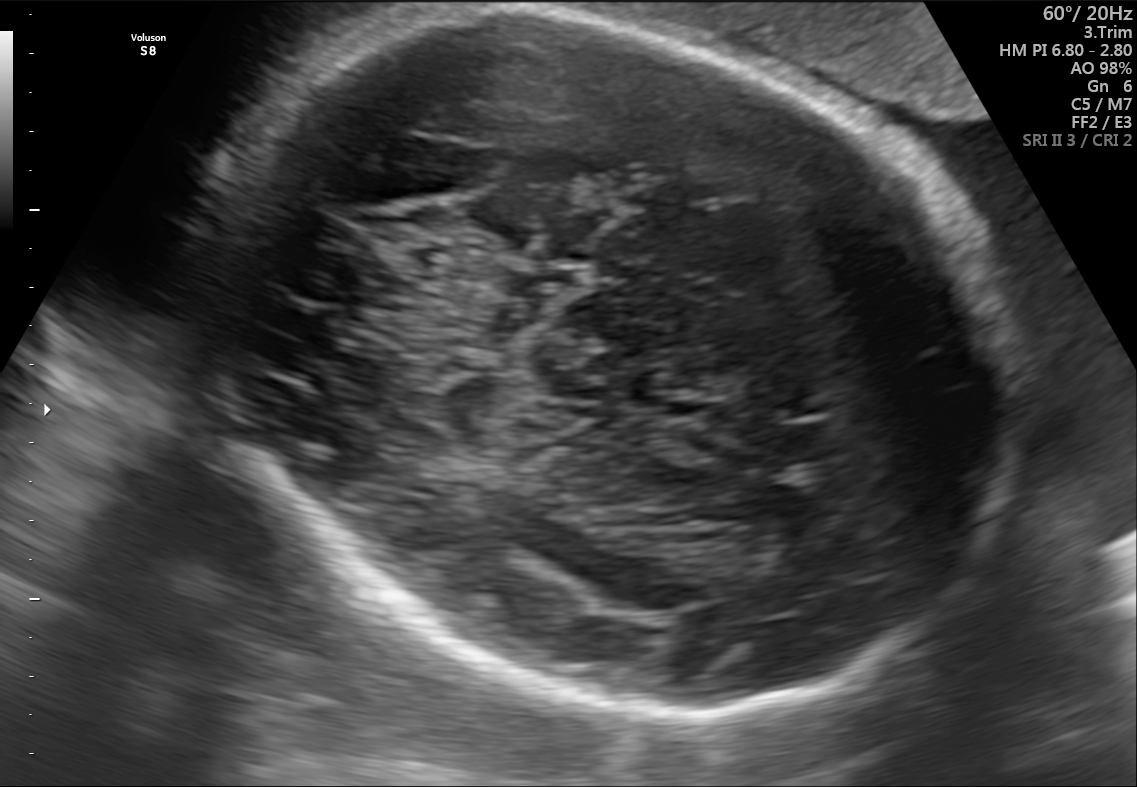
Which standard ultrasound plane is shown: fetal abdomen, fetal brain, fetal femur, fetal thorax, maternal cervix, or other? If it's fetal brain and one of the three standard brain planes (trans-thalamic, trans-cerebellum, trans-ventricular), name which.

Fetal brain (trans-thalamic plane)